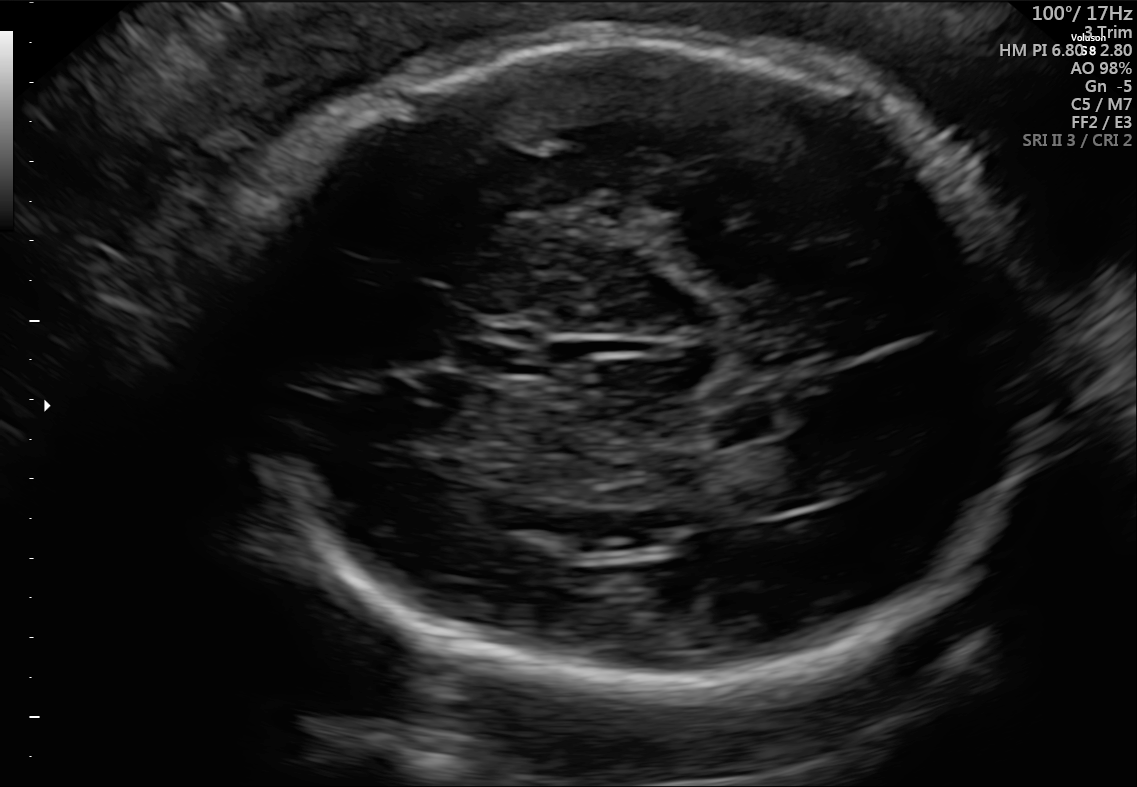
In this fetal brain, trans-thalamic plane, give the bounding box of the lateral ventricle.

[740,424,868,518]